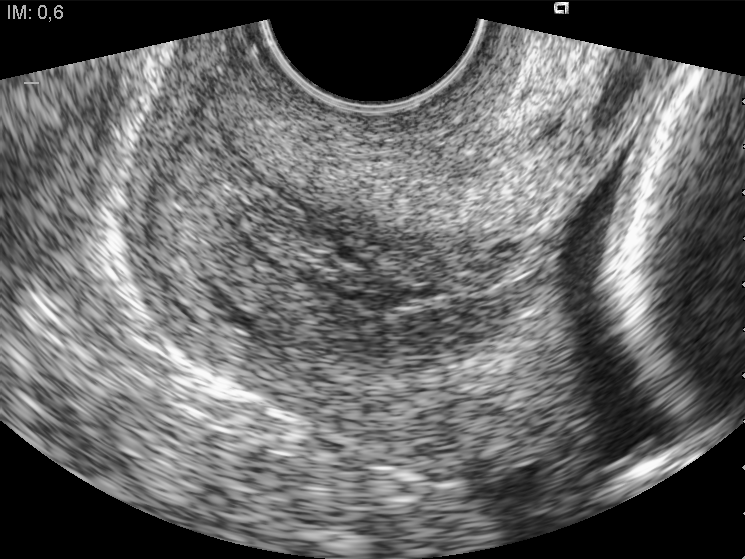
Which standard ultrasound plane is shown: fetal abdomen, fetal brain, fetal femur, fetal thorax, maternal cervix, or other? If it's fetal brain and one of the three standard brain planes (trans-thalamic, trans-cerebellum, trans-ventricular), name which.

Maternal cervix